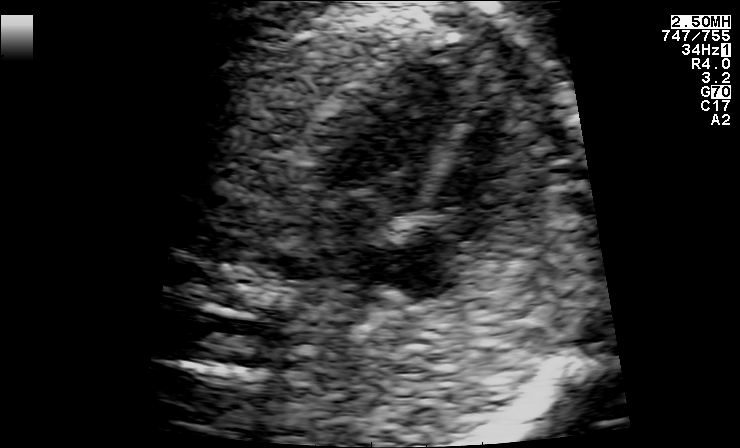
Identify the standard plane in this ultrasound image: fetal abdomen, fetal brain, fetal femur, fetal thorax, maternal cervix, or other. If it's fetal brain and one of the three standard brain planes (trans-thalamic, trans-cerebellum, trans-ventricular), name which.

Fetal thorax